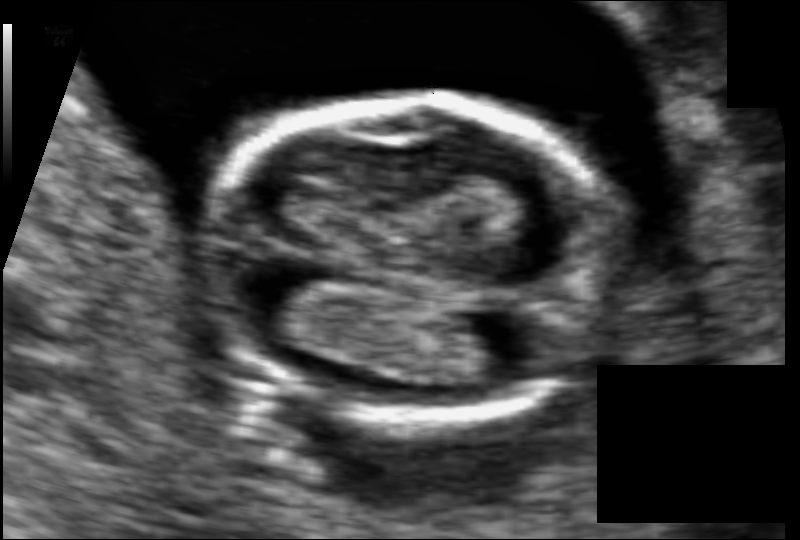
In this fetal head ultrasound, give the bounding box of the fetal head. Image width: 59.9 mm.

[209,97,630,418]